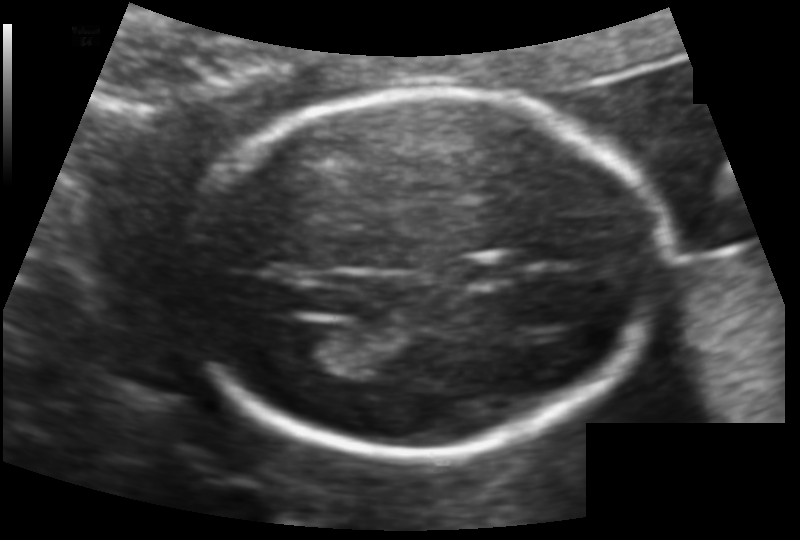
In this fetal head ultrasound, give the bounding box of the cavum septum pellucidum. Image width: 90.1 mm.

[457,252,522,288]